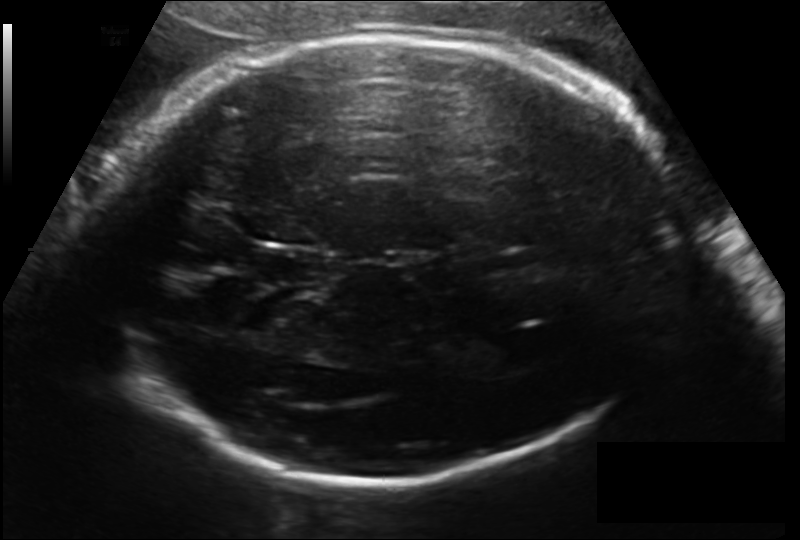
In this fetal head ultrasound, give bounding boxes for the head outline, cavum septum pellucidum (CSP), and lateral ventricle (LV), where visible. Image width: 136.7 mm.

Head: [102,33,672,487]
CSP: [250,247,325,288]
Lateral ventricle: [469,328,543,376]